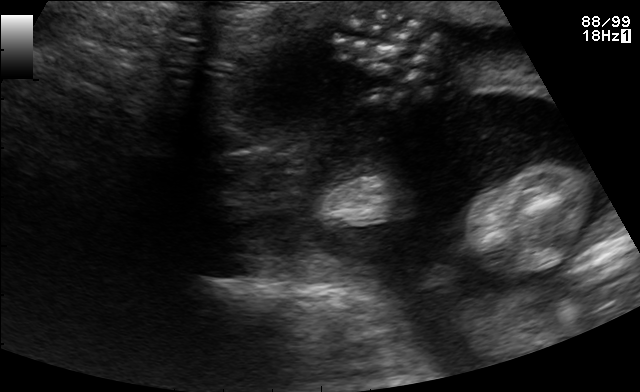
This is a 2D ultrasound frame. Does it show fetal abdomen, fetal brain, fetal femur, fetal thorax, maternal cervix, or other? If it's fetal brain and one of the three standard brain planes (trans-thalamic, trans-cerebellum, trans-ventricular), name which.

Other